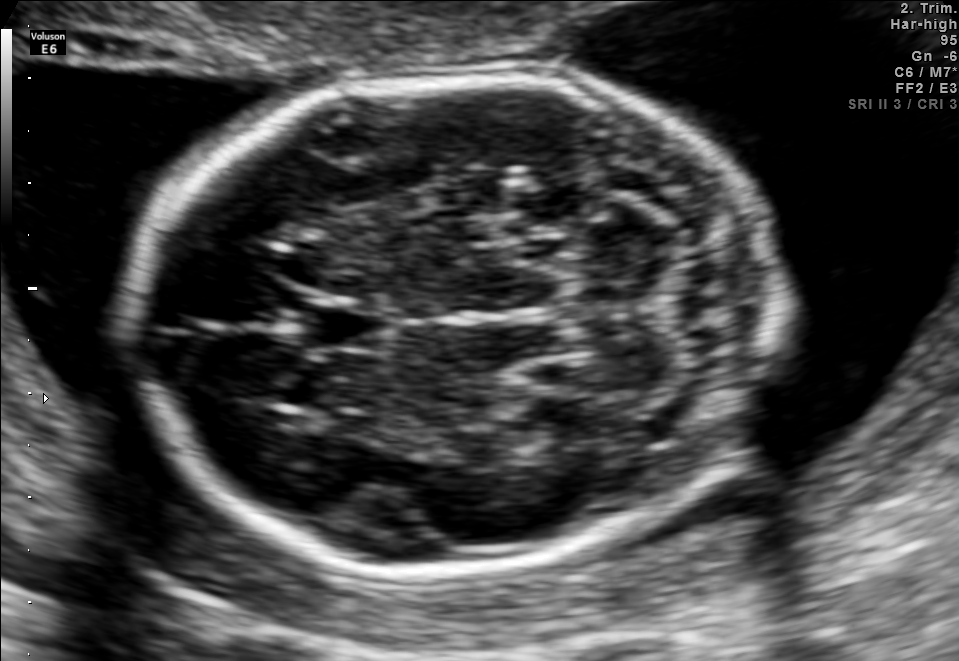
Fetal brain, trans-cerebellum plane. Where is the fetal head?

Head bounding box: [133,70,778,569]